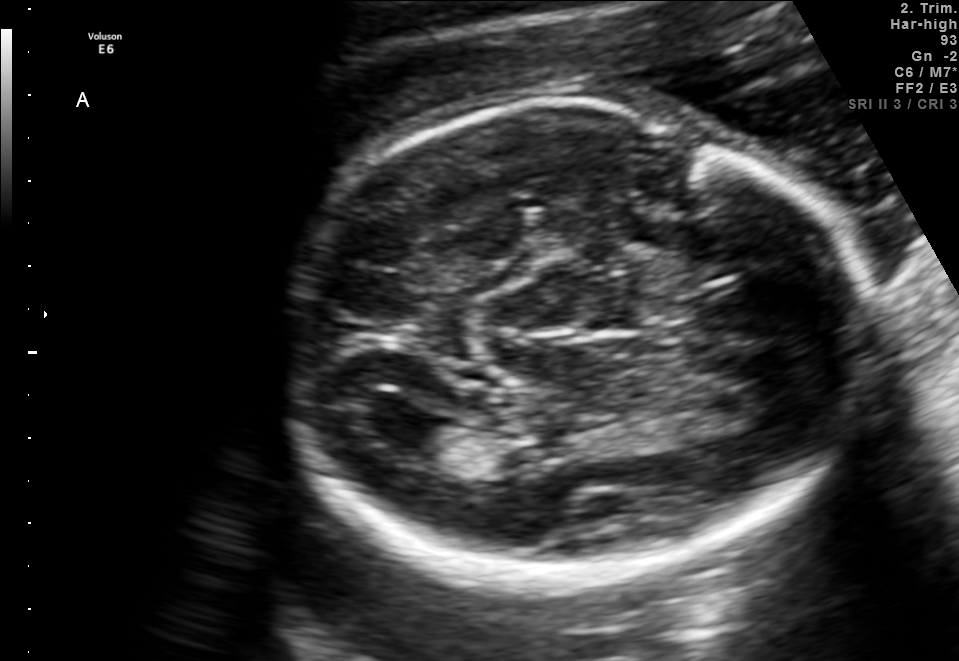
Fetal brain, trans-ventricular plane. Where is the lateral ventricle?

Lateral ventricle bounding box: [363,394,451,460]